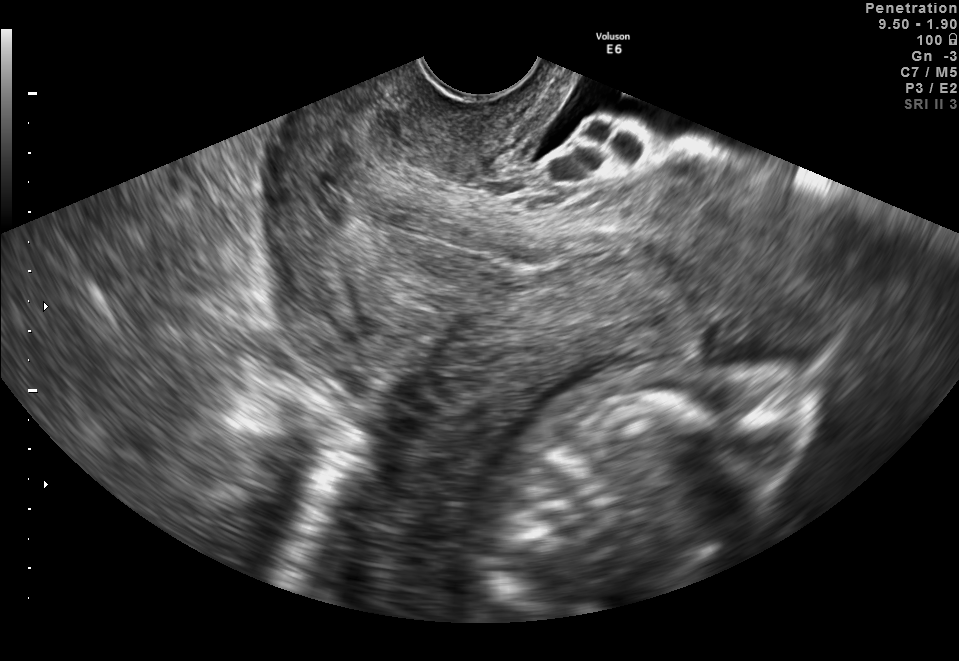
Which standard ultrasound plane is shown: fetal abdomen, fetal brain, fetal femur, fetal thorax, maternal cervix, or other? If it's fetal brain and one of the three standard brain planes (trans-thalamic, trans-cerebellum, trans-ventricular), name which.

Maternal cervix